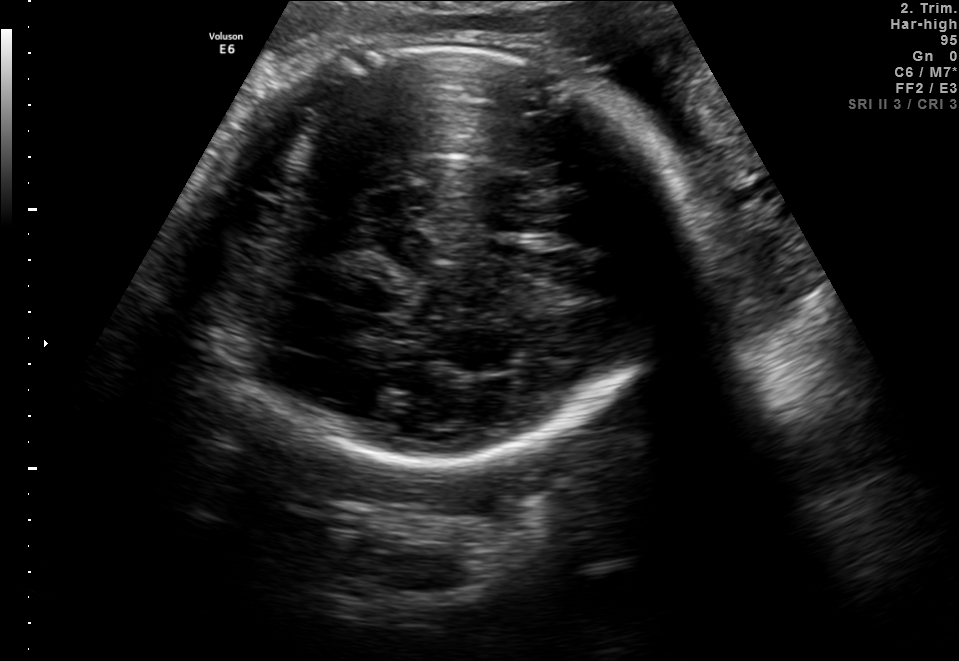
In this fetal brain, trans-thalamic plane, give the bounding box of the fetal head.

[179,43,674,464]